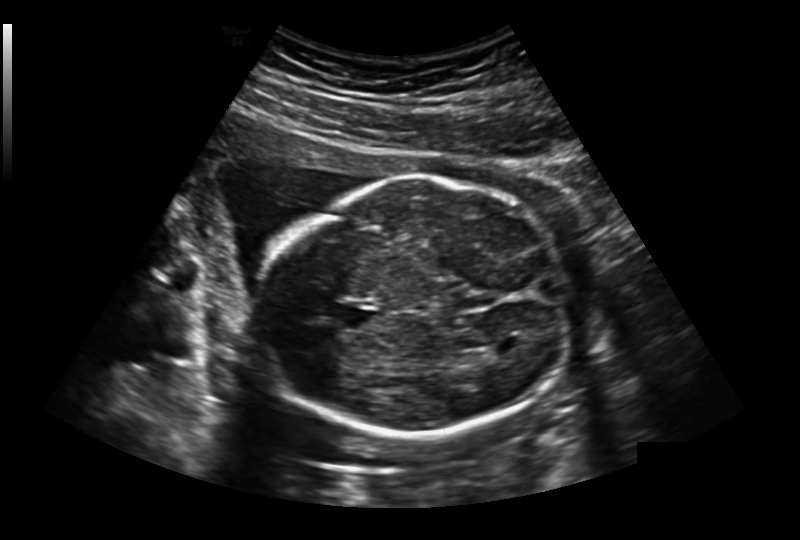
What is the fetal head circumference? Image width is 188.6 mm.

213.2 mm